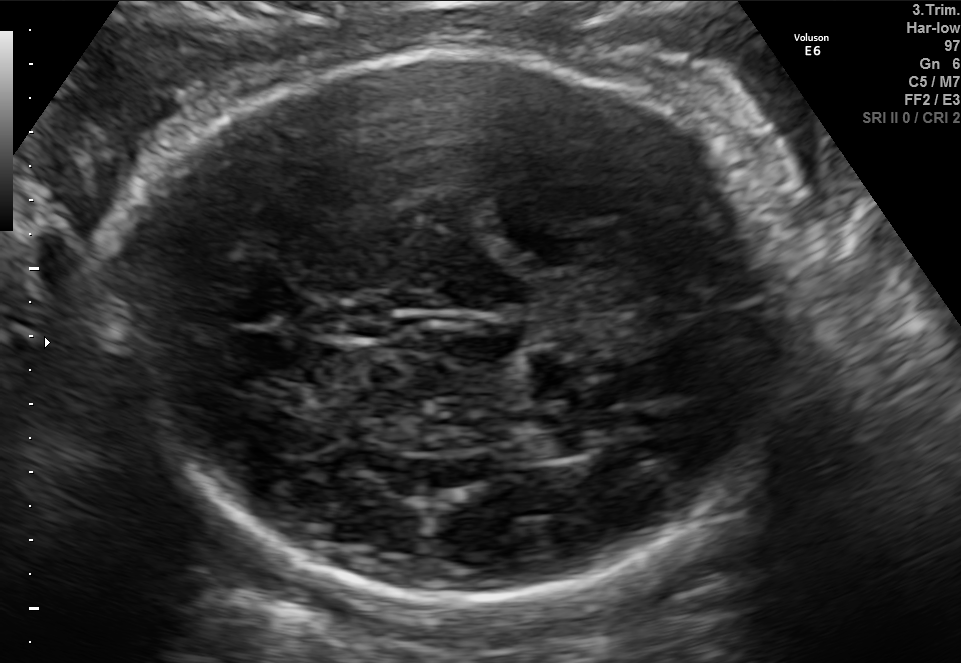
Fetal brain, trans-thalamic plane. Locate the fetal head.

Head: [120,57,799,606]